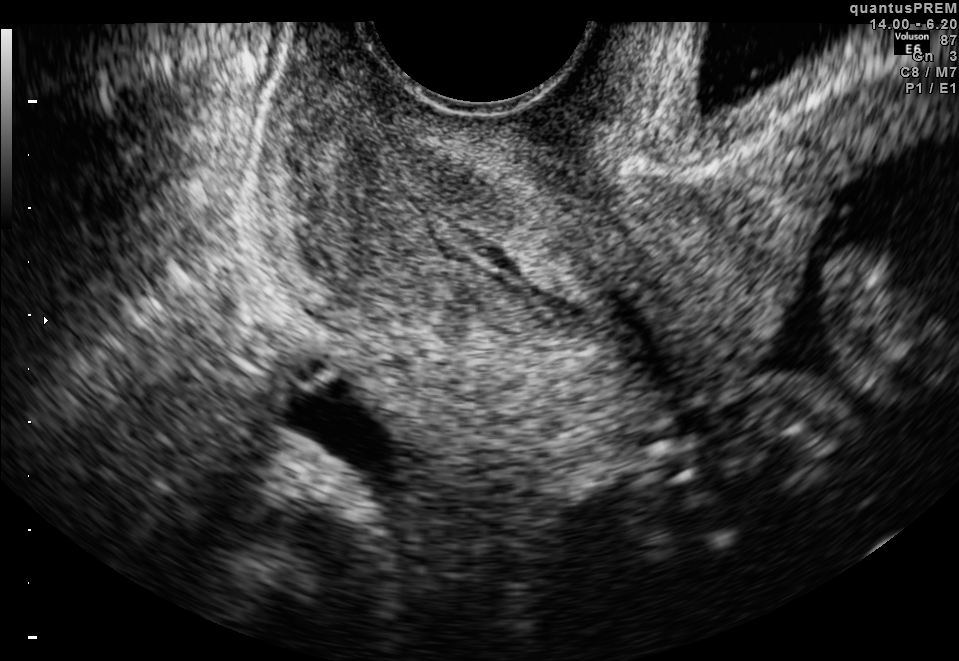
This is a 2D ultrasound frame. Does it show fetal abdomen, fetal brain, fetal femur, fetal thorax, maternal cervix, or other? If it's fetal brain and one of the three standard brain planes (trans-thalamic, trans-cerebellum, trans-ventricular), name which.

Maternal cervix